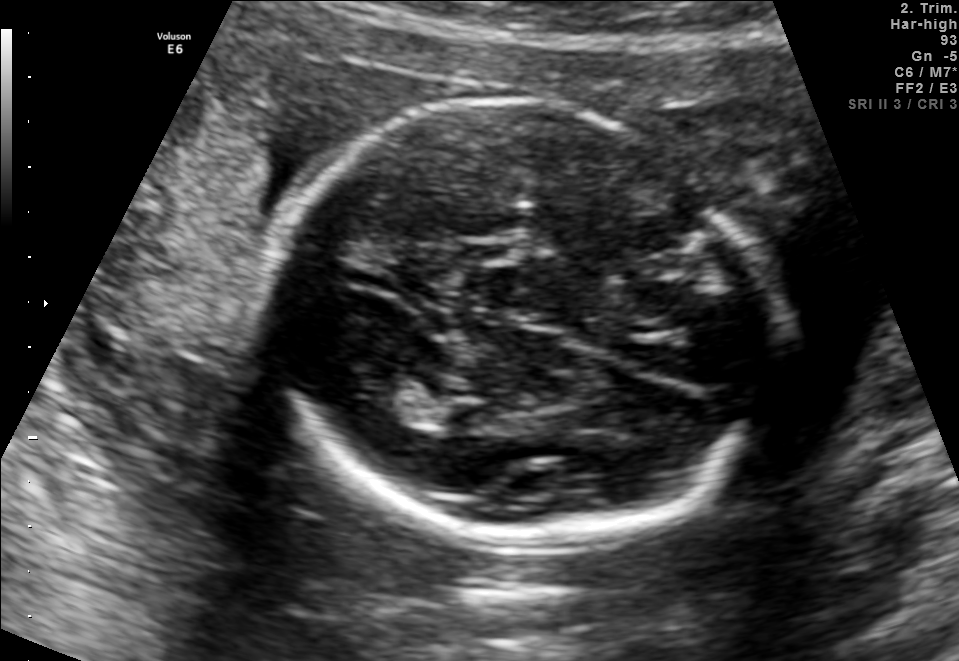
In this fetal brain, trans-thalamic plane, give the bounding box of the fetal head.

[269,93,782,532]